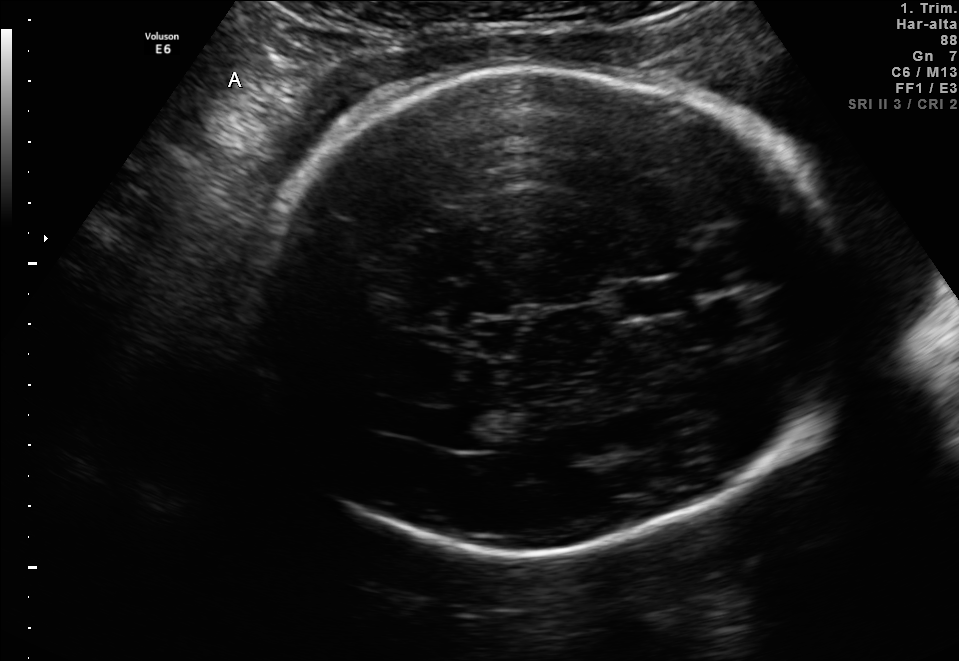
In this fetal brain, trans-thalamic plane, give the bounding box of the lateral ventricle.

[433,408,497,452]